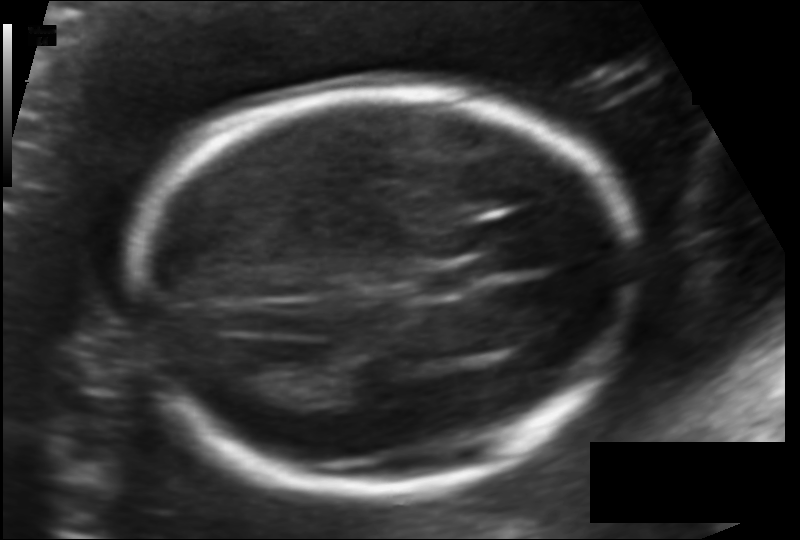
Fetal head ultrasound. Image width: 99.3 mm. Where is the cavum septum pellucidum?

CSP bounding box: [412,262,481,302]